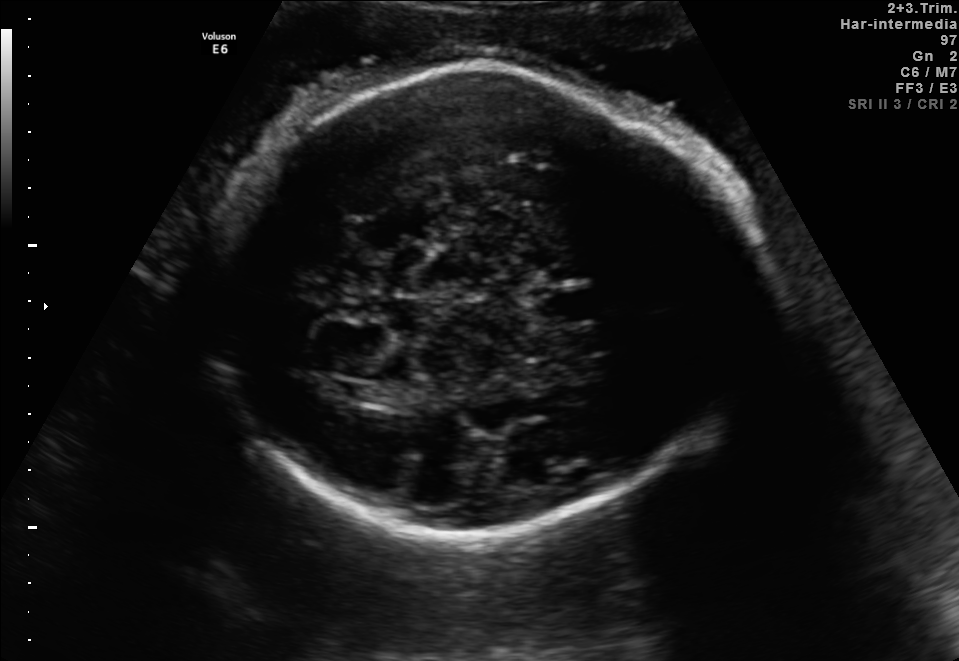
Fetal brain, trans-thalamic plane. Where is the lateral ventricle?

Lateral ventricle bounding box: [331,378,403,409]